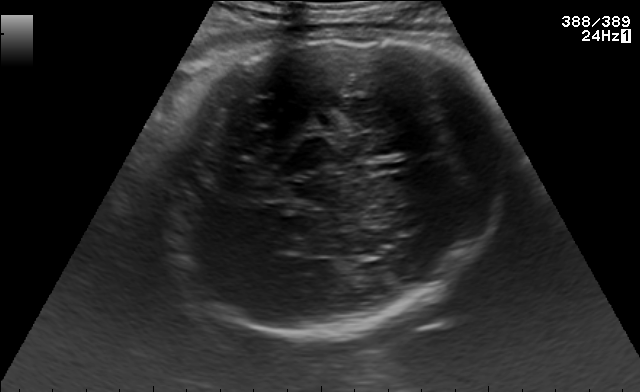
Fetal brain, trans-thalamic plane. Locate the fetal head and, if visible, the cavum septum pellucidum (CSP) and lateral ventricle (LV). Give bounding boxes as [x1,y1,x2,y2].

Head: [152,28,508,336]